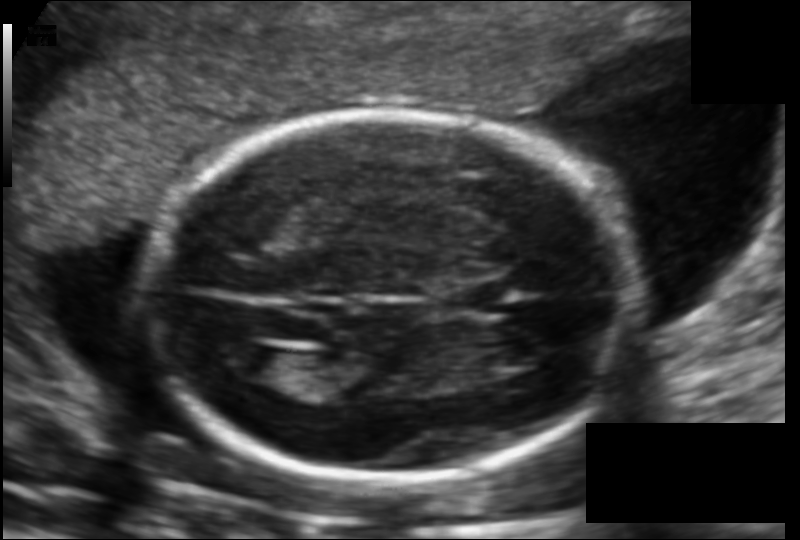
Fetal head ultrasound. Image width: 98.4 mm. Locate the lateral ventricle.

Lateral ventricle: [215,336,286,387]